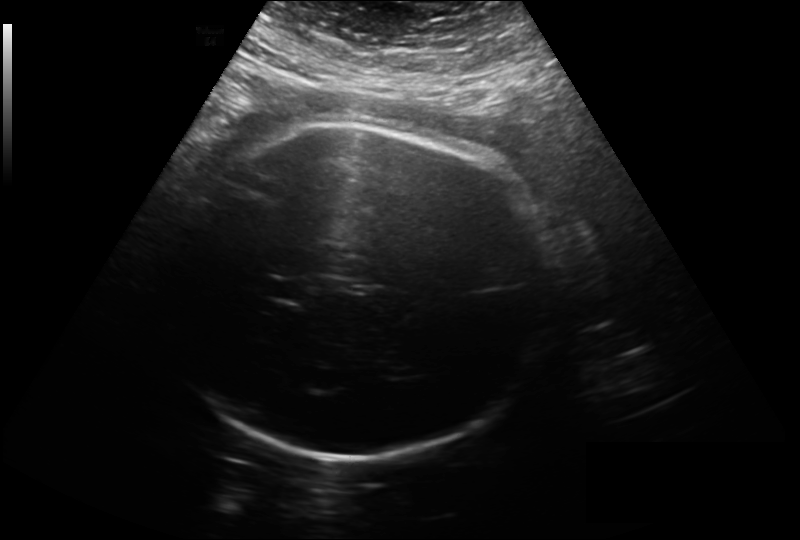
In this fetal head ultrasound, give the bounding box of the cavum septum pellucidum. Image width: 208.8 mm.

[262,274,308,305]